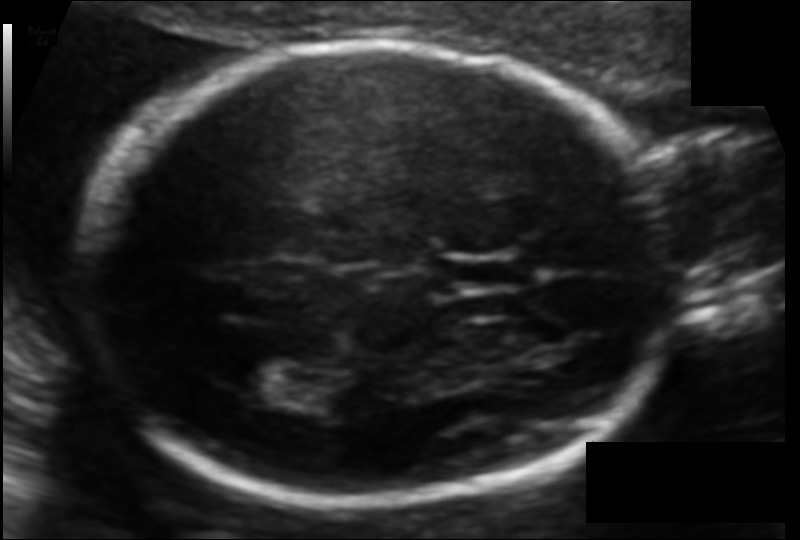
In this fetal head ultrasound, give the bounding box of the lateral ventricle. Image width: 83.2 mm.

[225,344,304,401]